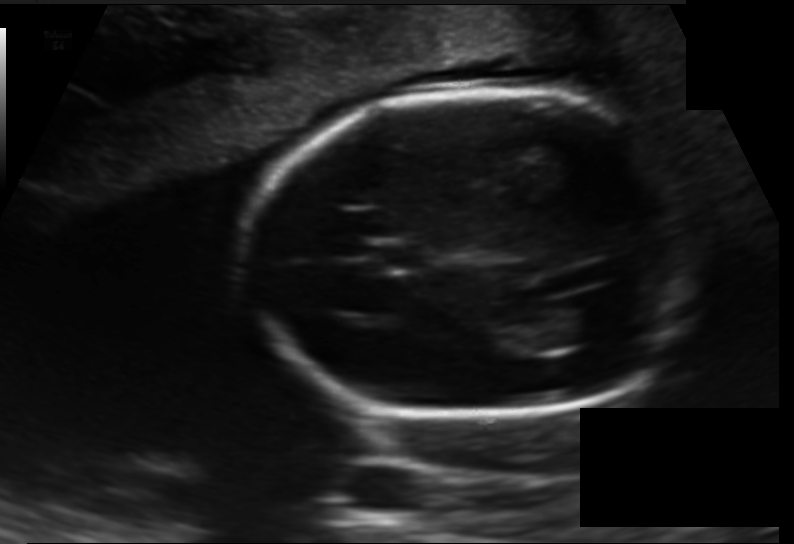
From this fetal ultrasound, estimate the head circumference (image width 109.8 mm).

Head circumference: 171.2 mm.